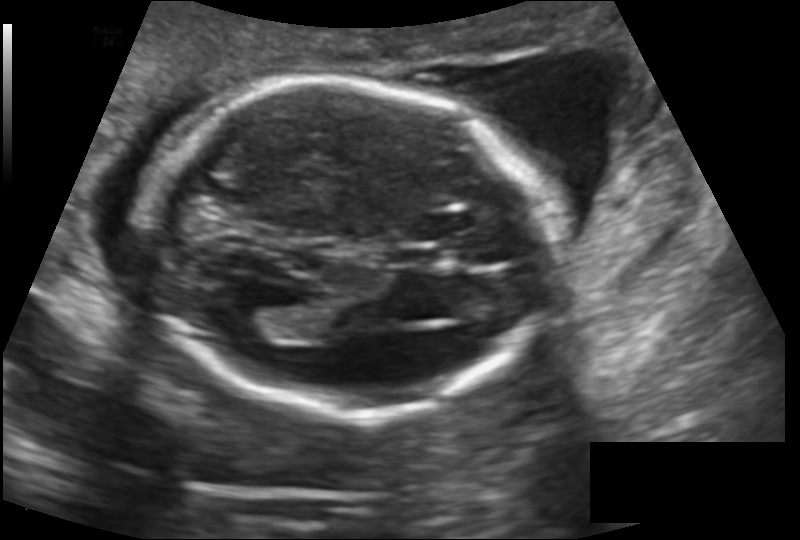
Estimate the fetal head circumference from this 2D ultrasound. Image width: 116.4 mm.

Head circumference: 175.0 mm.